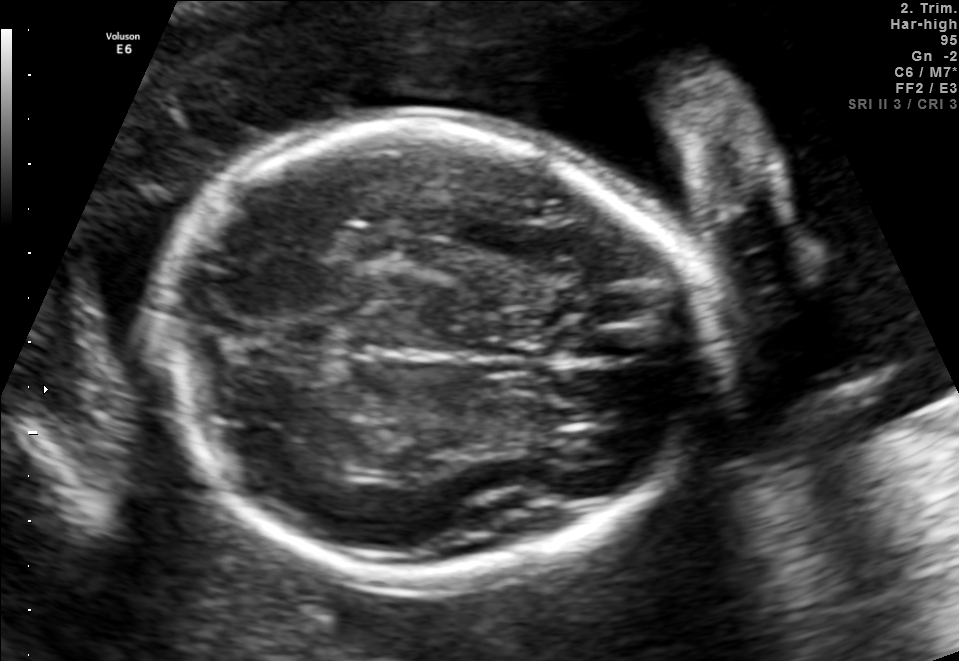
In this fetal brain, trans-thalamic plane, give bounding boxes for the head outline, cavum septum pellucidum (CSP), and lateral ventricle (LV), where visible.

Head: [160,120,707,577]